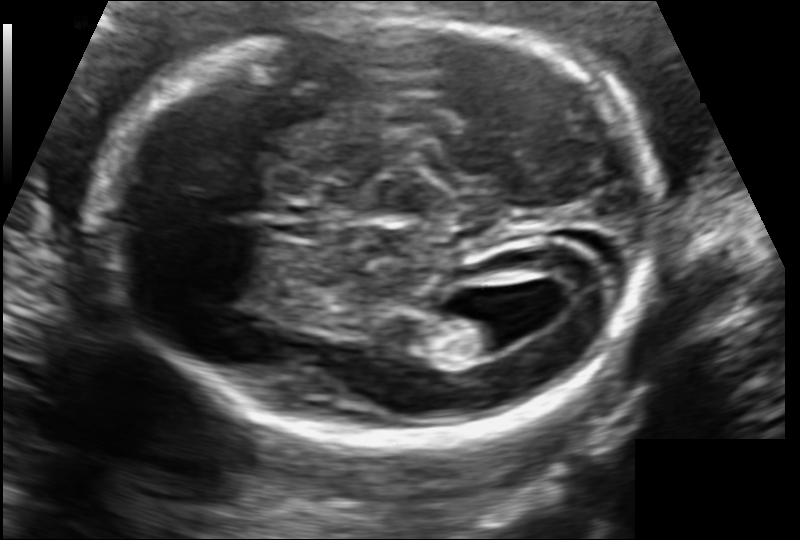
Fetal head ultrasound. Image width: 87.0 mm. Locate the lateral ventricle.

Lateral ventricle: [434,295,533,369]